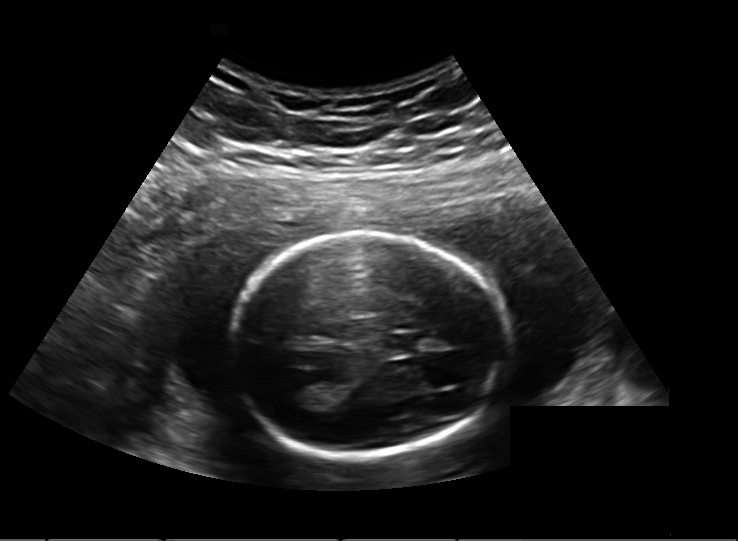
Measure the fetal head circumference shown in this ultrasound image. Image width: 149.5 mm.

Head circumference: 164.8 mm.